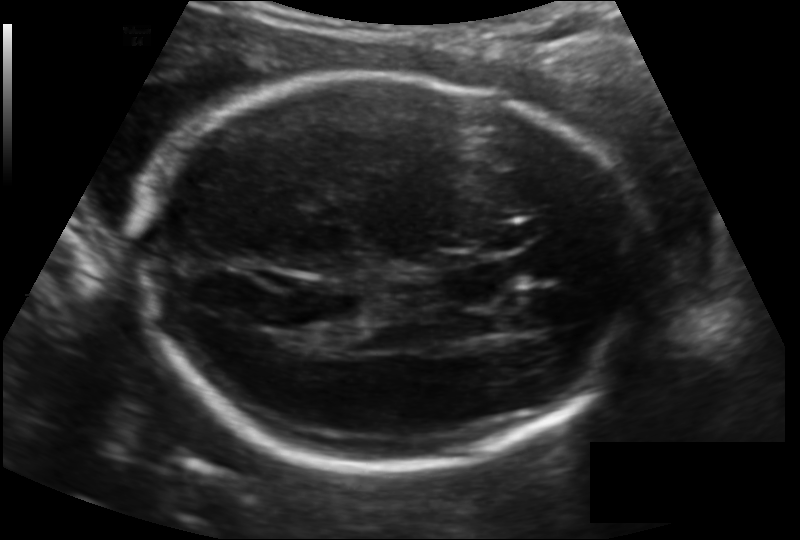
Fetal head ultrasound. Image width: 118.2 mm. Locate the fetal head and, if visible, the cavum septum pellucidum (CSP) and lateral ventricle (LV). Give bounding boxes as [x1,y1,x2,y2].

Head: [141,76,641,469]